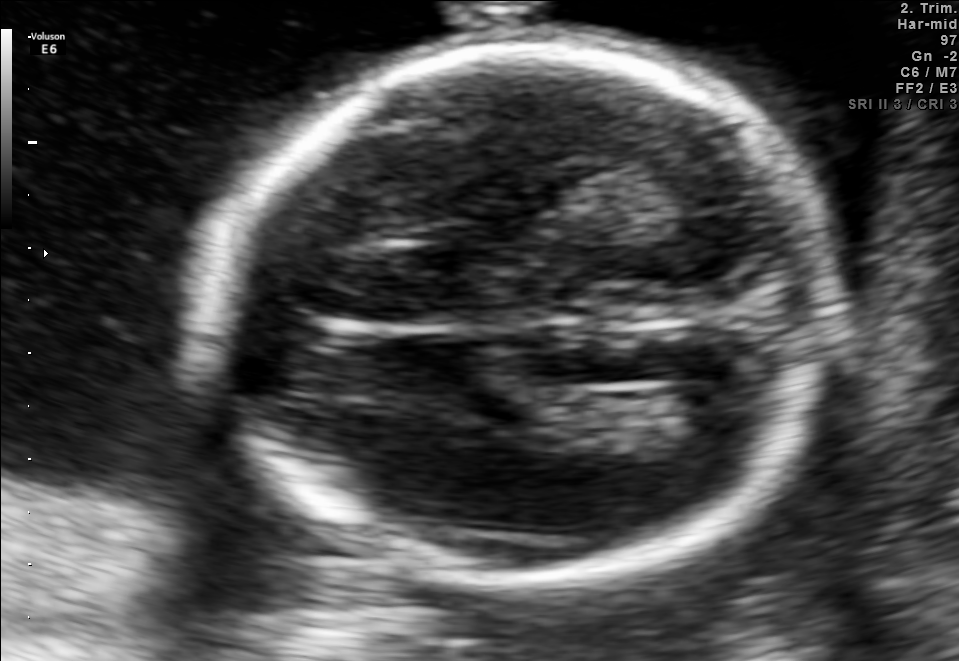
Fetal brain, trans-ventricular plane. Where is the fetal head?

Head bounding box: [218,39,841,590]